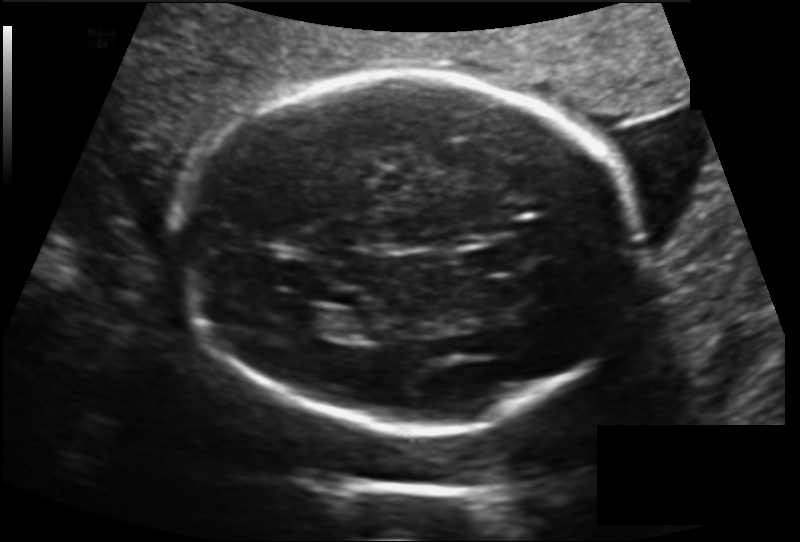
Fetal head ultrasound. Image width: 127.7 mm. Locate the cavum septum pellucidum.

CSP: [458,238,521,282]